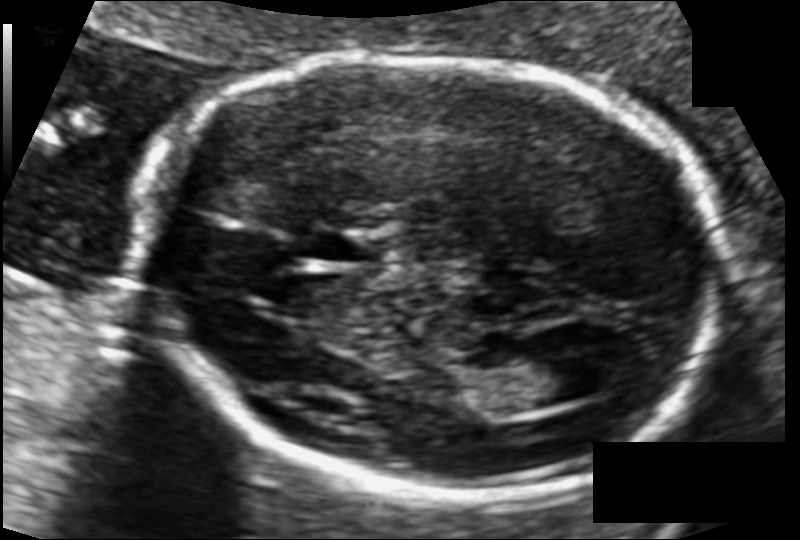
Fetal head ultrasound. Image width: 81.0 mm. Locate the fetal head.

Head: [140,54,723,496]